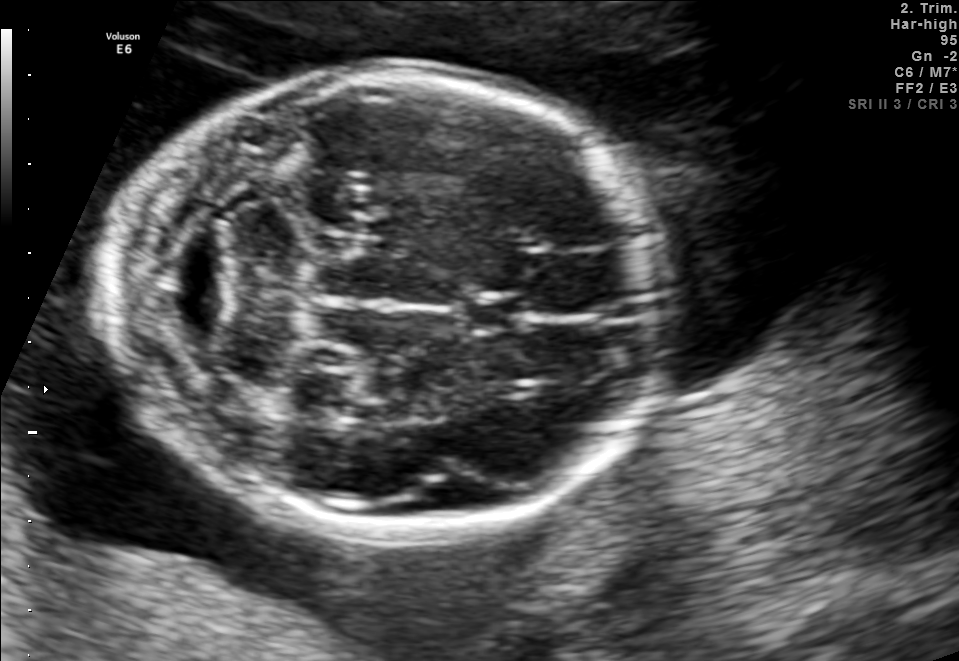
Identify the standard plane in this ultrasound image: fetal abdomen, fetal brain, fetal femur, fetal thorax, maternal cervix, or other. If it's fetal brain and one of the three standard brain planes (trans-thalamic, trans-cerebellum, trans-ventricular), name which.

Fetal brain (trans-cerebellum plane)